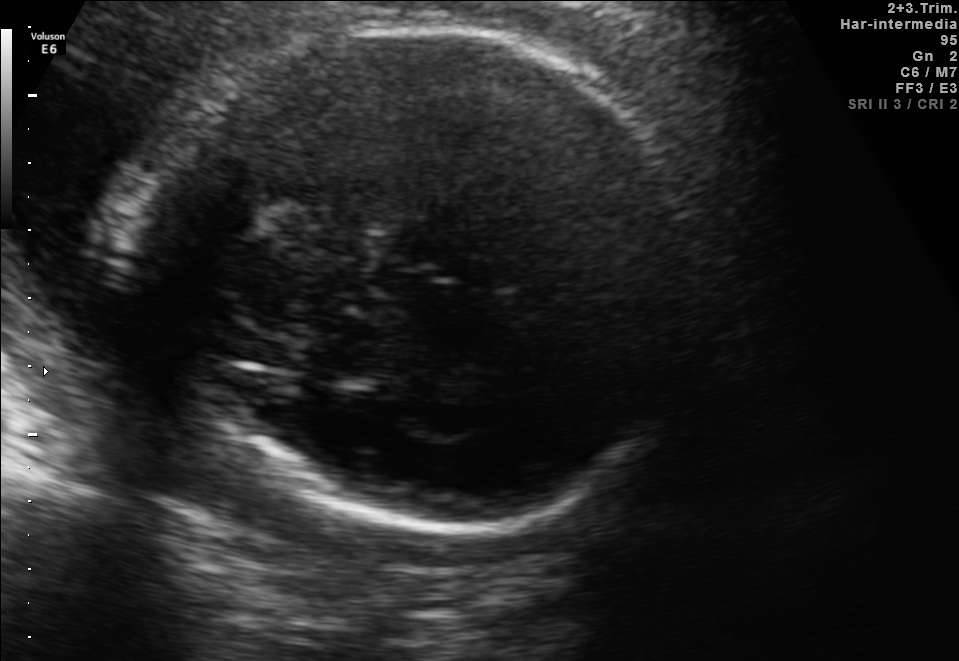
Fetal brain, trans-thalamic plane. Give [x1,y1,x2,y2] bounding boxes for each visible structure among: fetal head, CSP, LV.

Head: [135,22,698,531]